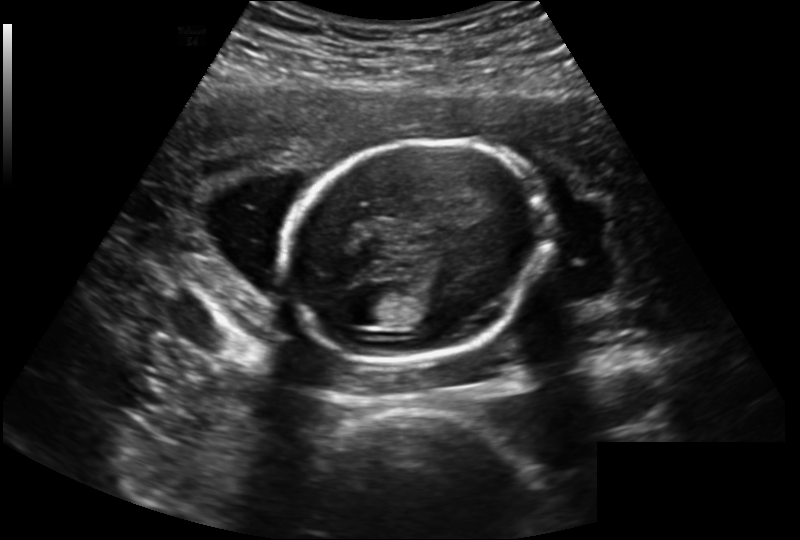
In this fetal head ultrasound, give the bounding box of the fetal head. Image width: 161.7 mm.

[283,140,551,364]